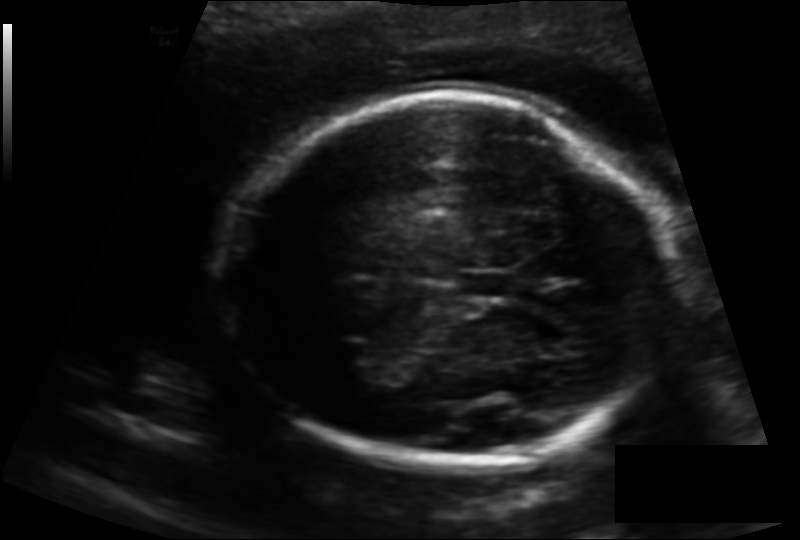
Estimate the fetal head circumference from this 2D ultrasound.

Head circumference: 188.8 mm (image width 112.7 mm).